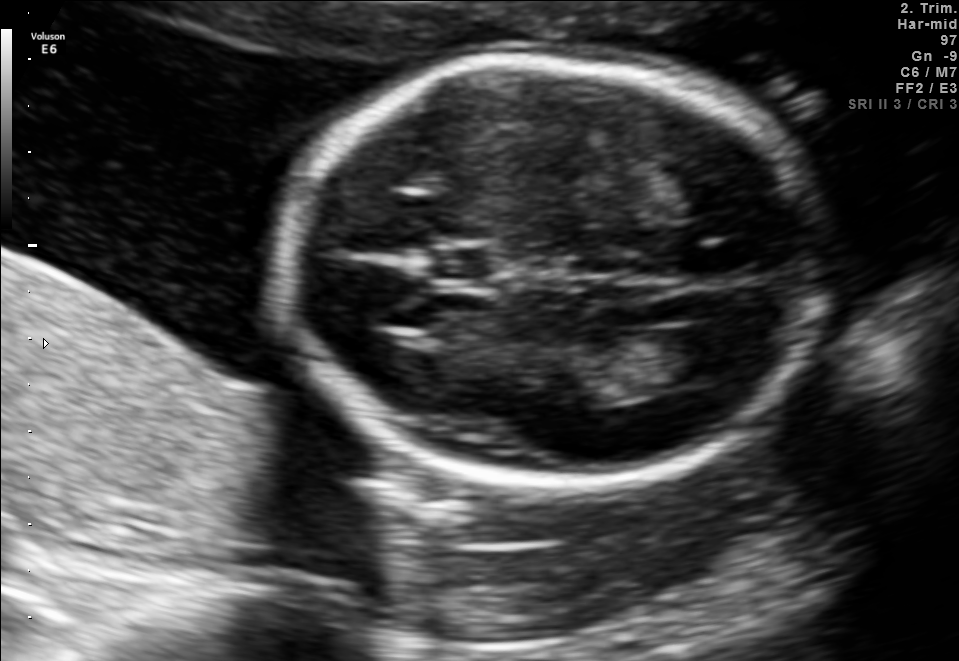
Fetal brain, trans-ventricular plane. Locate the cavum septum pellucidum.

CSP: [434,250,488,277]